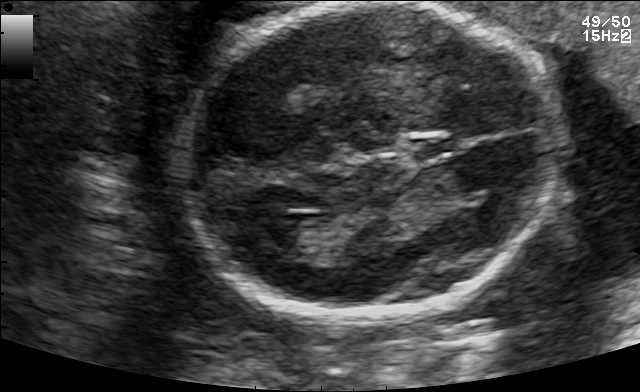
Fetal brain, trans-ventricular plane. Locate the fetal head and, if visible, the cavum septum pellucidum (CSP) and lateral ventricle (LV). Give bounding boxes as [x1,y1,x2,y2].

Head: [168,1,566,329]
CSP: [407,133,462,162]